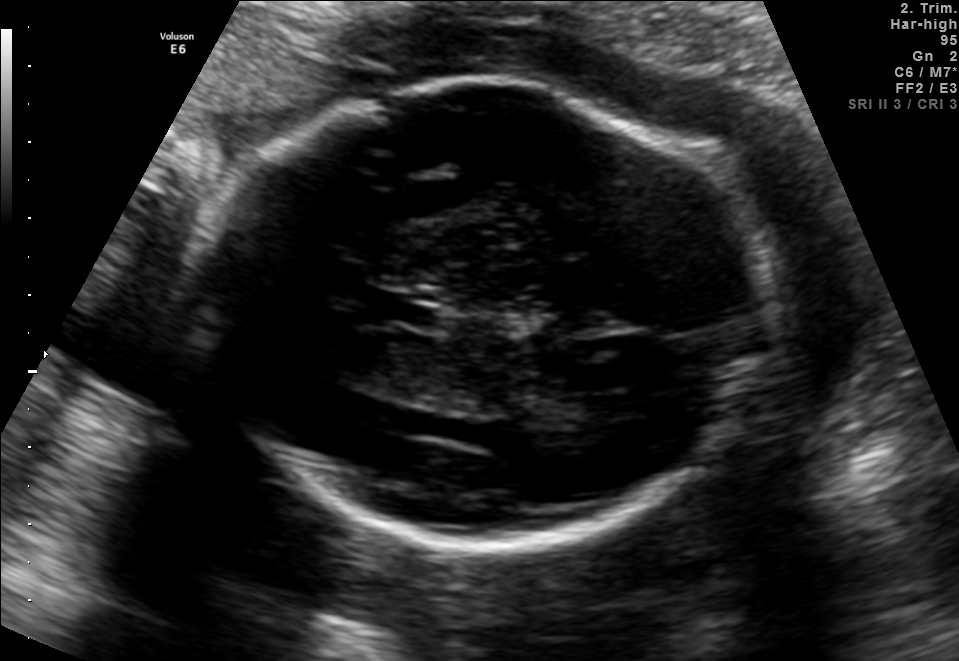
Fetal brain, trans-thalamic plane. Where is the lateral ventricle?

Lateral ventricle bounding box: [559,392,612,429]